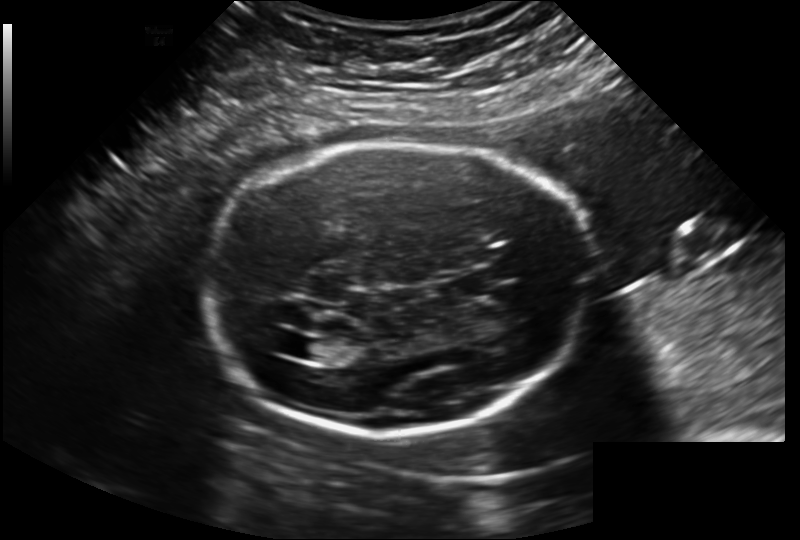
Fetal head ultrasound. Image width: 161.6 mm. Where is the fetal head?

Head bounding box: [205,141,585,433]